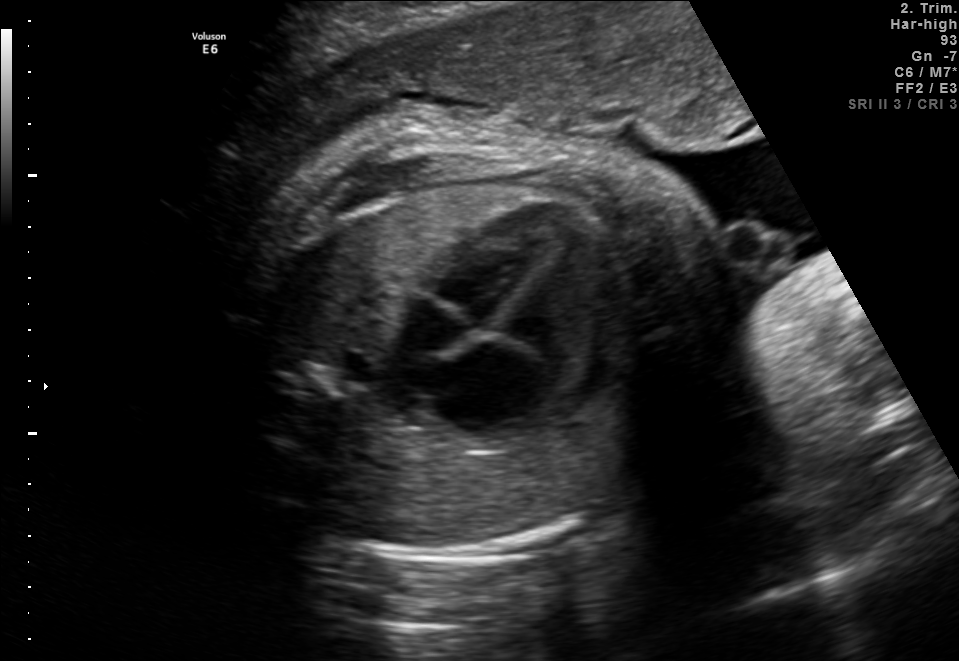
This is a 2D ultrasound frame. Does it show fetal abdomen, fetal brain, fetal femur, fetal thorax, maternal cervix, or other? If it's fetal brain and one of the three standard brain planes (trans-thalamic, trans-cerebellum, trans-ventricular), name which.

Fetal thorax